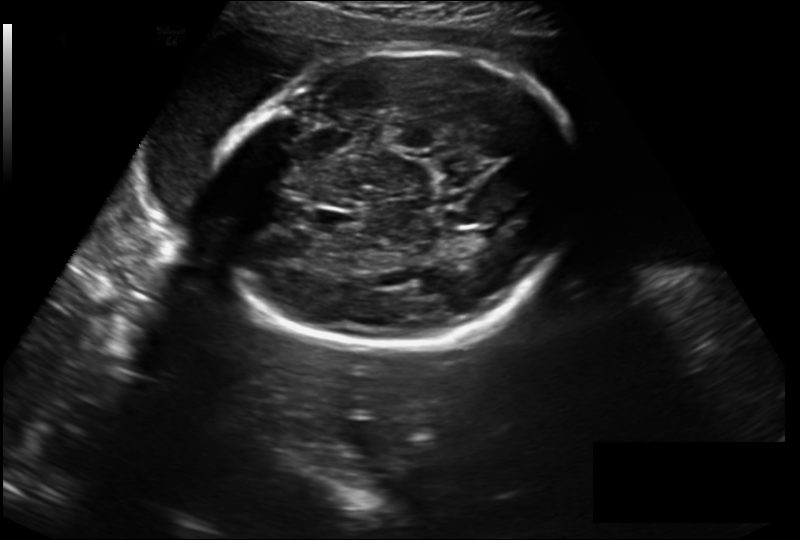
In this fetal head ultrasound, give the bounding box of the fetal head. Image width: 184.1 mm.

[212,52,581,347]